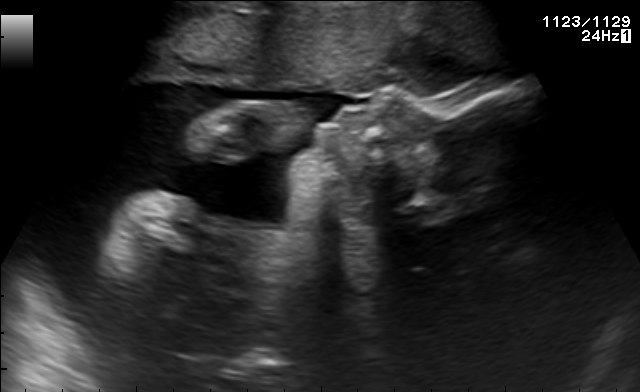
This is a 2D ultrasound frame. Does it show fetal abdomen, fetal brain, fetal femur, fetal thorax, maternal cervix, or other? If it's fetal brain and one of the three standard brain planes (trans-thalamic, trans-cerebellum, trans-ventricular), name which.

Other